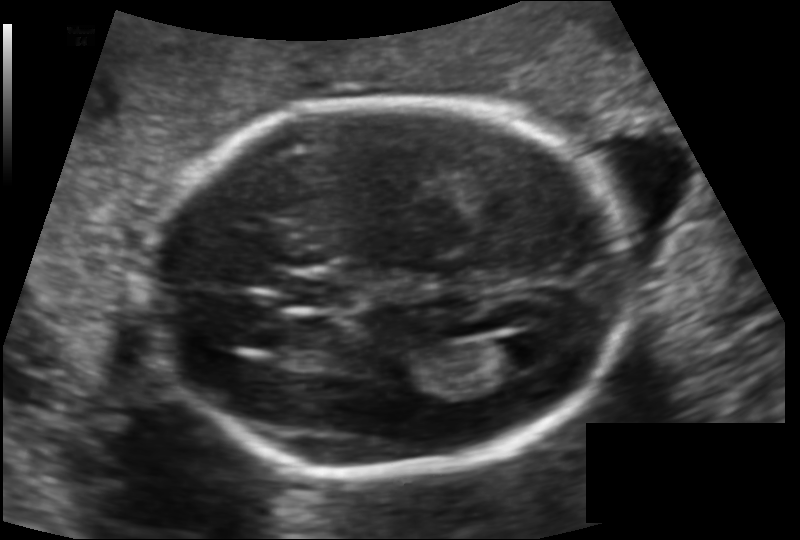
Fetal head ultrasound. Image width: 100.1 mm. Locate the fetal head.

Head: [149,101,624,476]